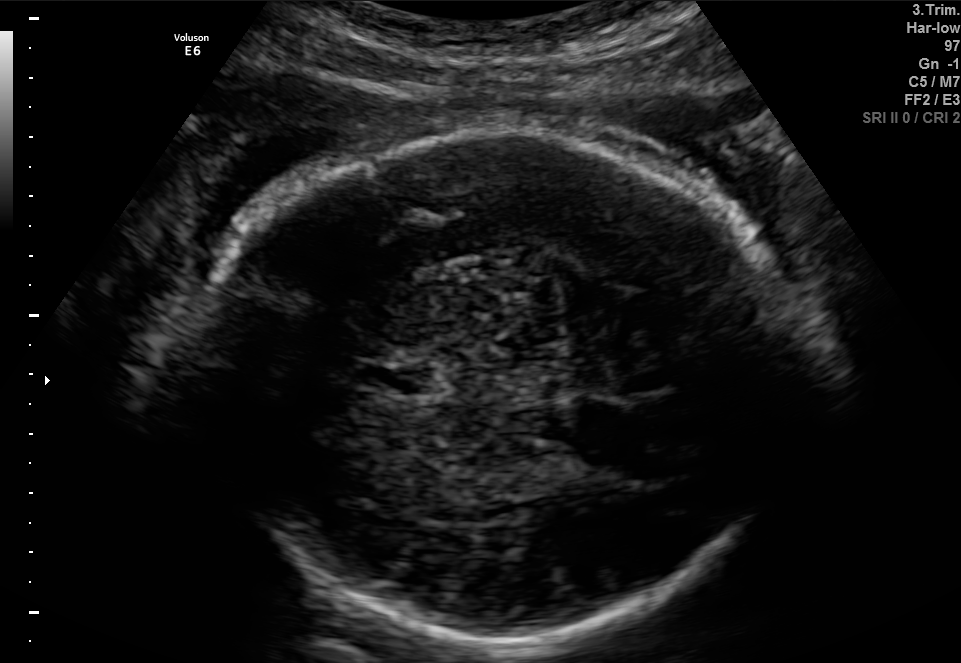
Fetal brain, trans-thalamic plane. Where is the cavum septum pellucidum?

CSP bounding box: [357,360,420,398]